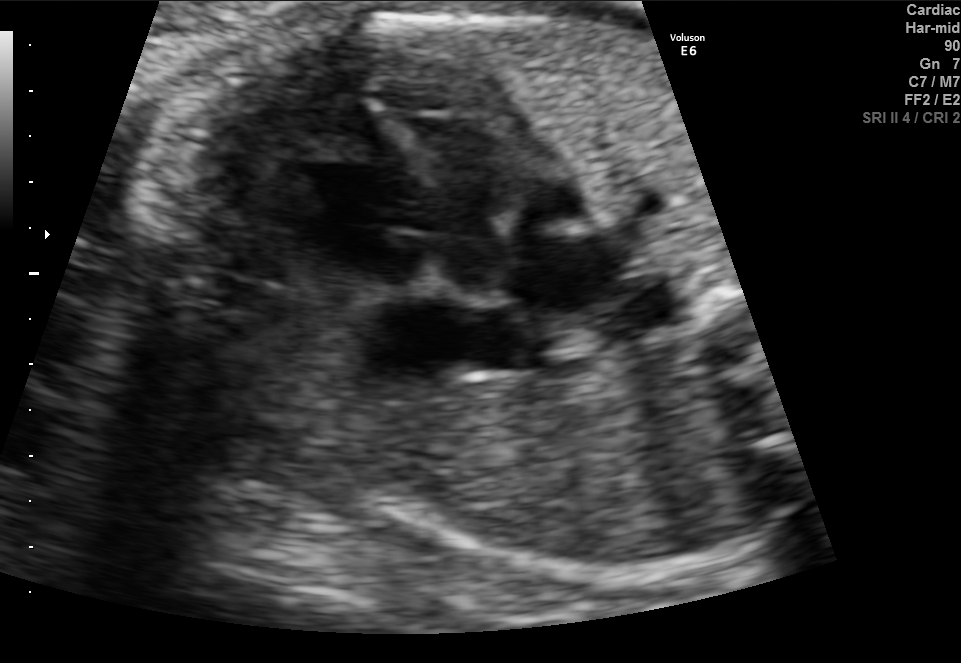
Which standard ultrasound plane is shown: fetal abdomen, fetal brain, fetal femur, fetal thorax, maternal cervix, or other? If it's fetal brain and one of the three standard brain planes (trans-thalamic, trans-cerebellum, trans-ventricular), name which.

Fetal thorax